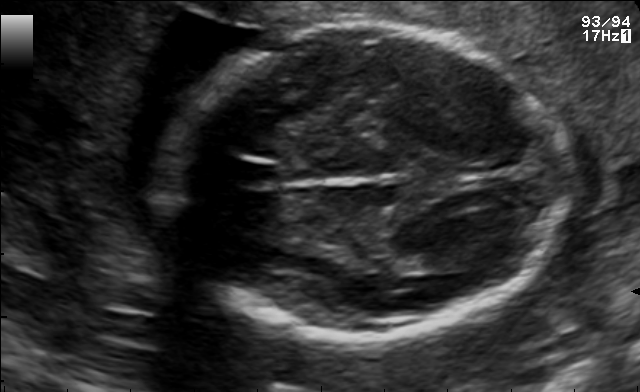
In this fetal brain, trans-thalamic plane, give the bounding box of the cavum septum pellucidum.

[228,160,279,188]